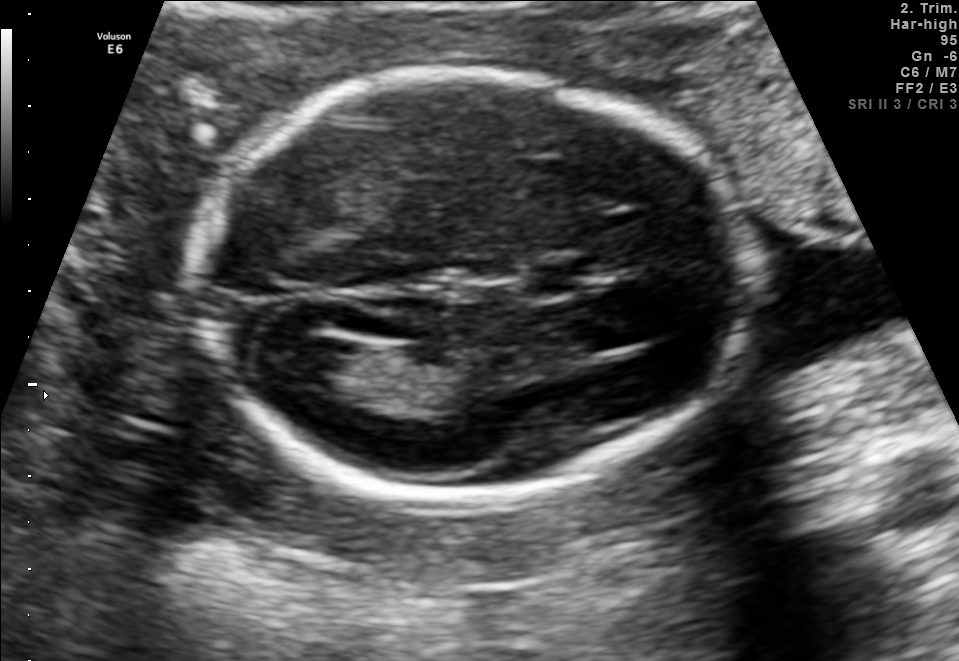
Fetal brain, trans-ventricular plane. Where is the fetal head?

Head bounding box: [179,61,772,518]